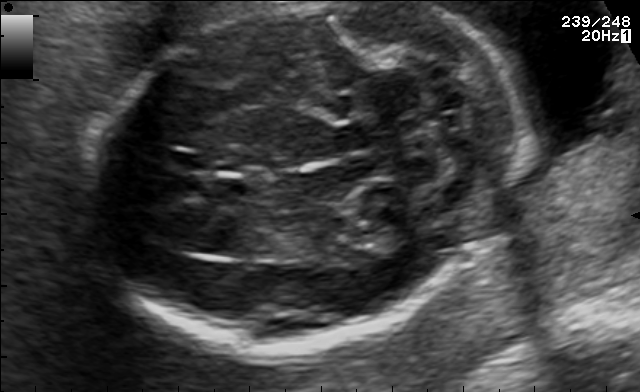
Fetal brain, trans-cerebellum plane. Where is the fetal head?

Head bounding box: [88,2,505,352]